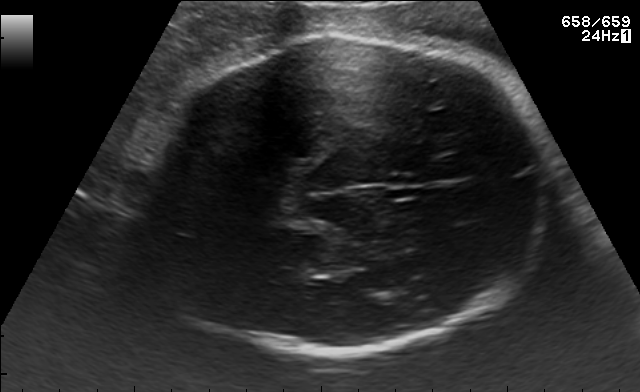
Fetal brain, trans-thalamic plane. Locate the fetal head and, if visible, the cavum septum pellucidum (CSP) and lateral ventricle (LV). Give bounding boxes as [x1,y1,x2,y2].

Head: [120,37,552,351]